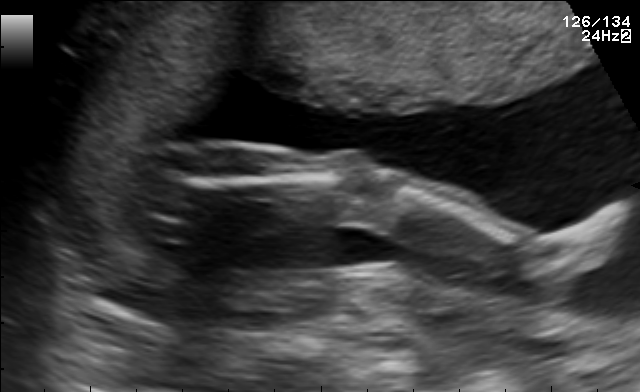
This is a 2D ultrasound frame. Does it show fetal abdomen, fetal brain, fetal femur, fetal thorax, maternal cervix, or other? If it's fetal brain and one of the three standard brain planes (trans-thalamic, trans-cerebellum, trans-ventricular), name which.

Fetal femur